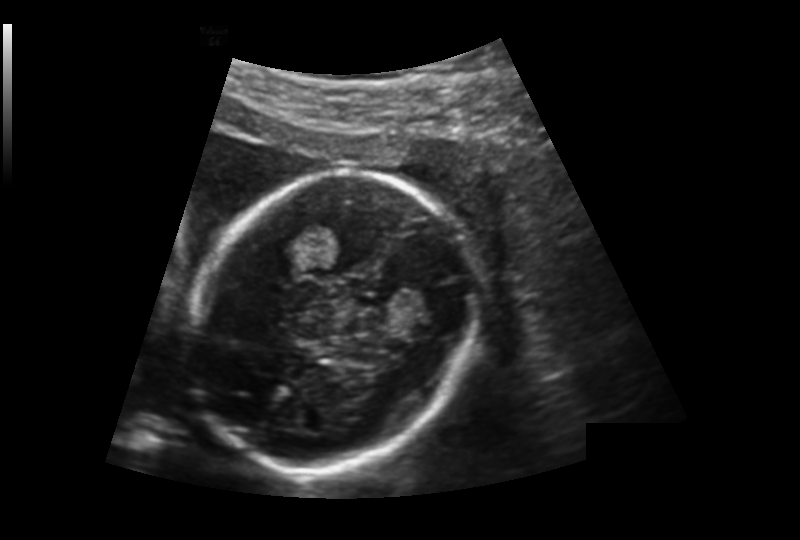
From this fetal ultrasound, estimate the head circumference (image width 140.4 mm).

Head circumference: 165.7 mm.